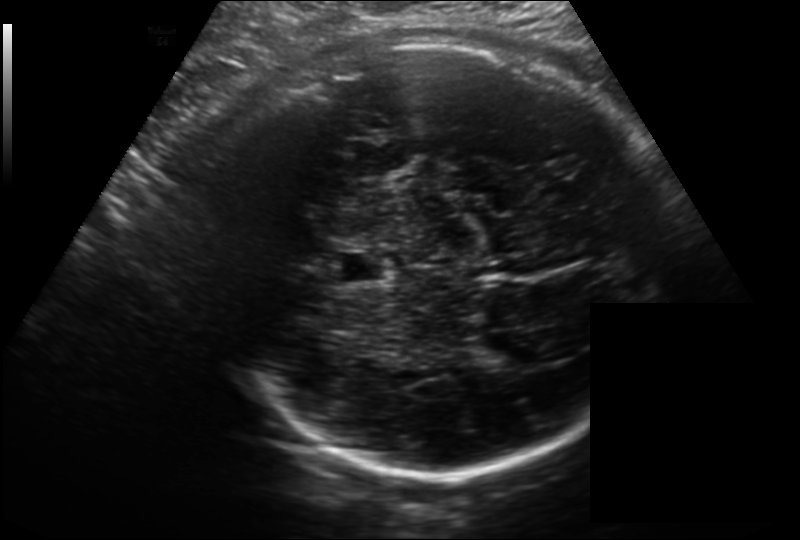
What is the fetal head circumference? Image width is 171.5 mm.

312.8 mm